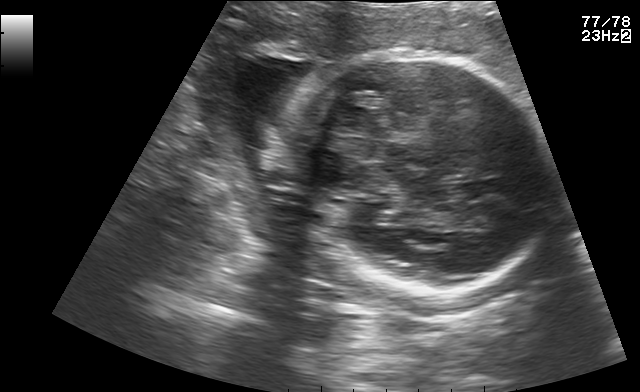
Classify this ultrasound image as one of these — fetal abdomen, fetal brain, fetal femur, fetal thorax, maternal cervix, or other. If it's fetal brain and one of the three standard brain planes (trans-thalamic, trans-cerebellum, trans-ventricular), name which.

Fetal brain (trans-thalamic plane)